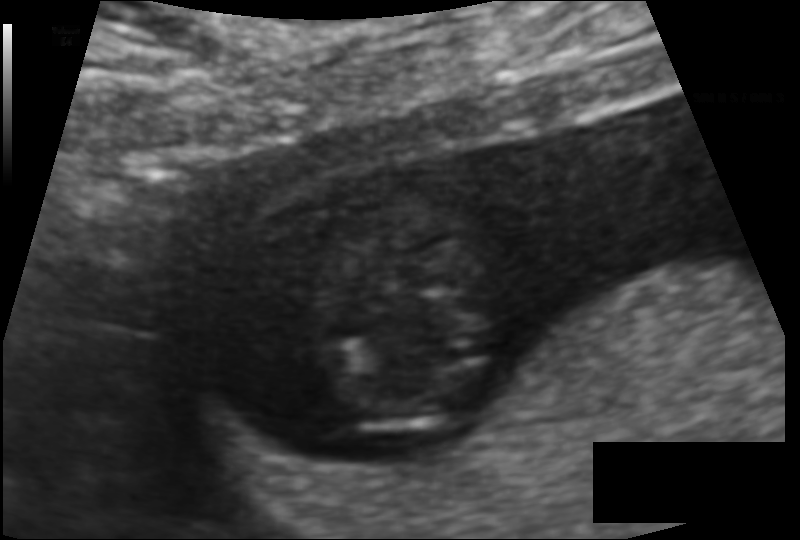
From this fetal ultrasound, estimate the head circumference (image width 75.5 mm).

Head circumference: 64.5 mm.